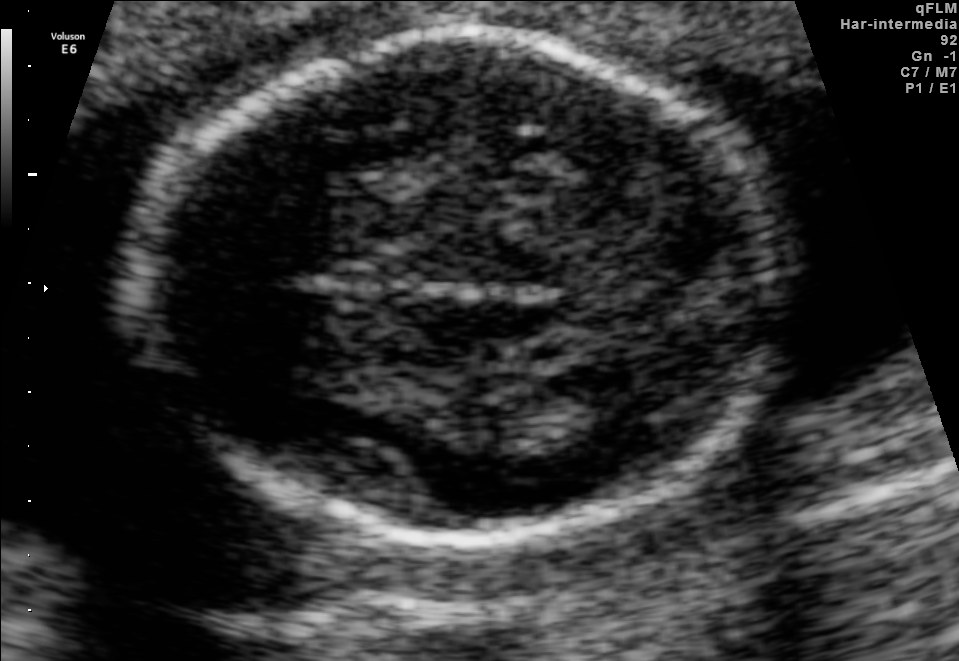
Fetal brain, trans-thalamic plane. Locate the fetal head and, if visible, the cavum septum pellucidum (CSP) and lateral ventricle (LV). Give bounding boxes as [x1,y1,x2,y2].

Head: [130,30,785,541]